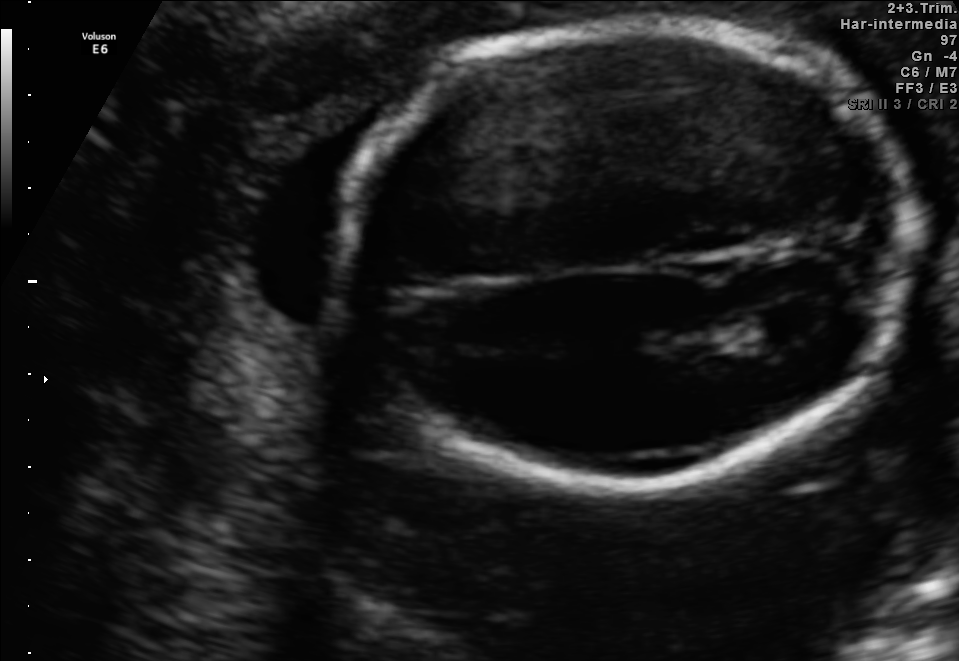
Fetal brain, trans-ventricular plane. Where is the fetal head?

Head bounding box: [330,11,923,502]